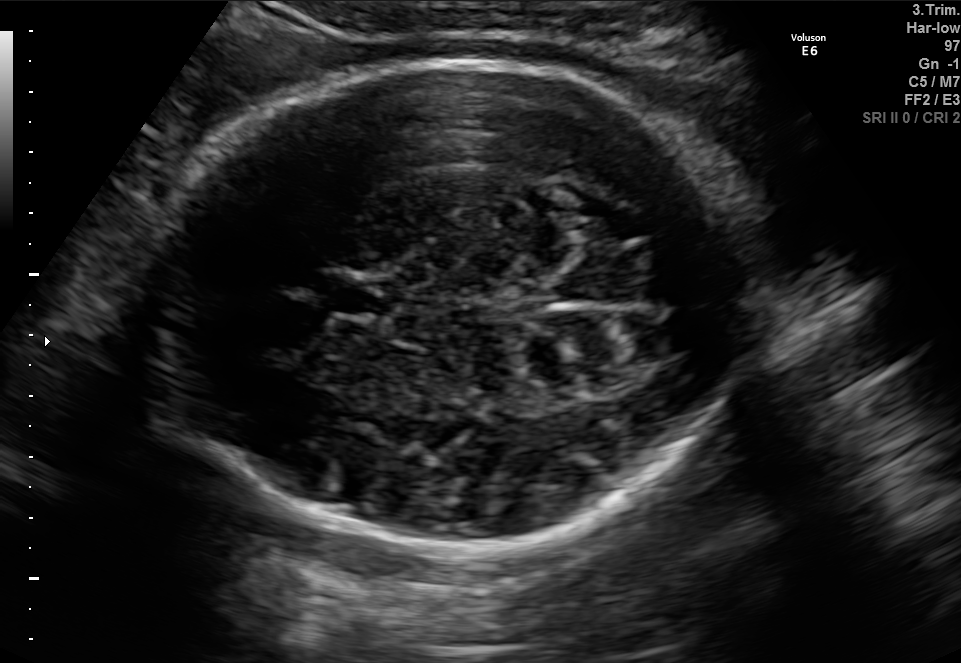
In this fetal brain, trans-thalamic plane, give bounding boxes for the head outline, cavum septum pellucidum (CSP), and lateral ventricle (LV), where visible.

Head: [140,56,769,551]
CSP: [320,278,383,319]